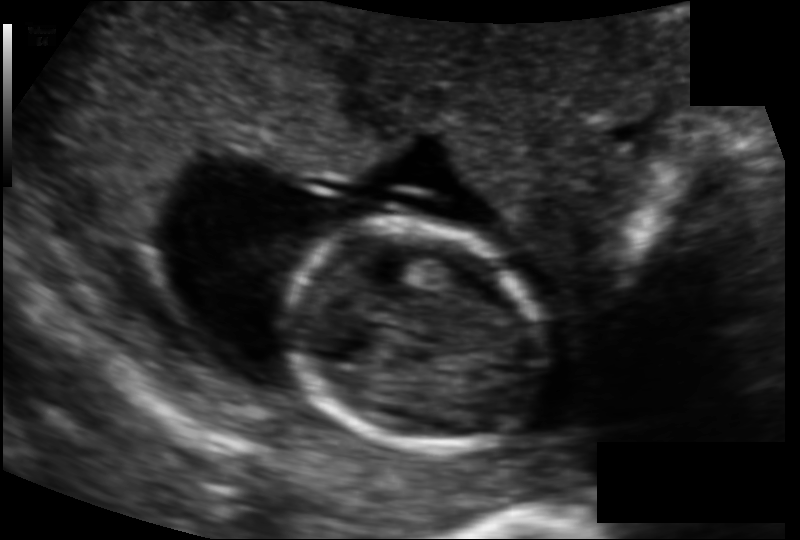
Fetal head ultrasound. Image width: 91.0 mm. Locate the fetal head.

Head: [288,221,547,449]